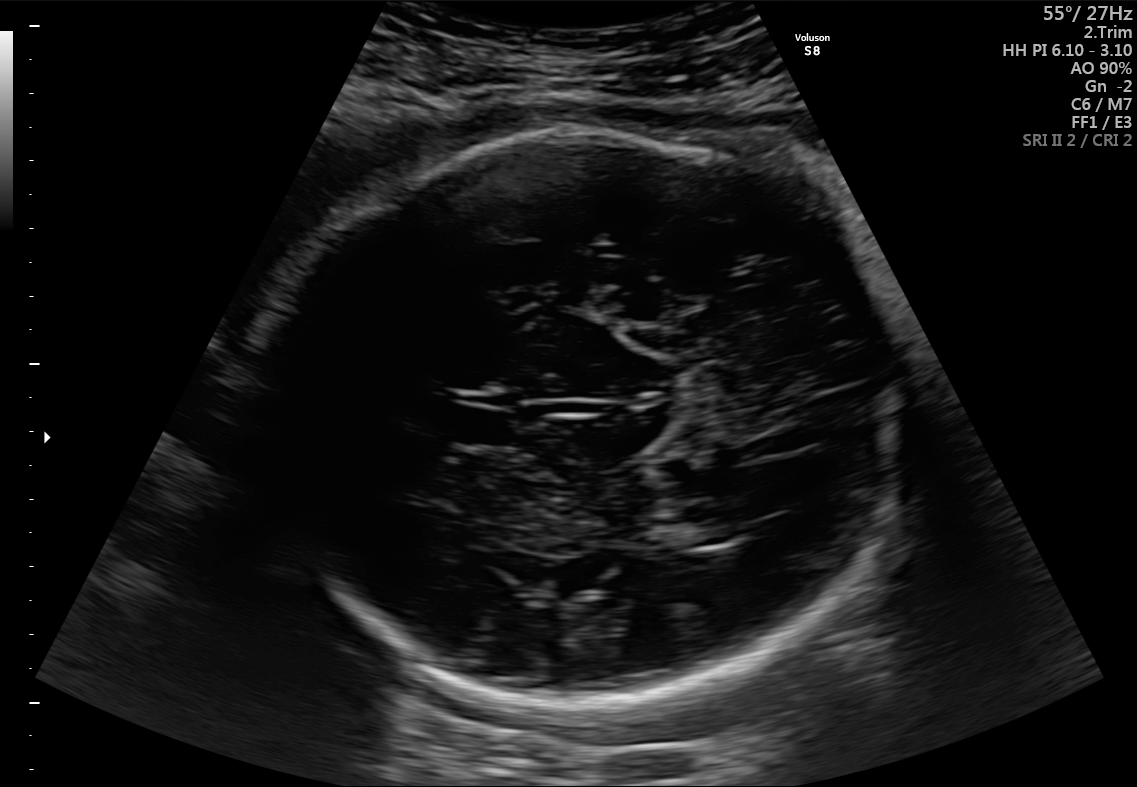
Fetal brain, trans-thalamic plane. Locate the fetal head.

Head: [255,135,911,712]